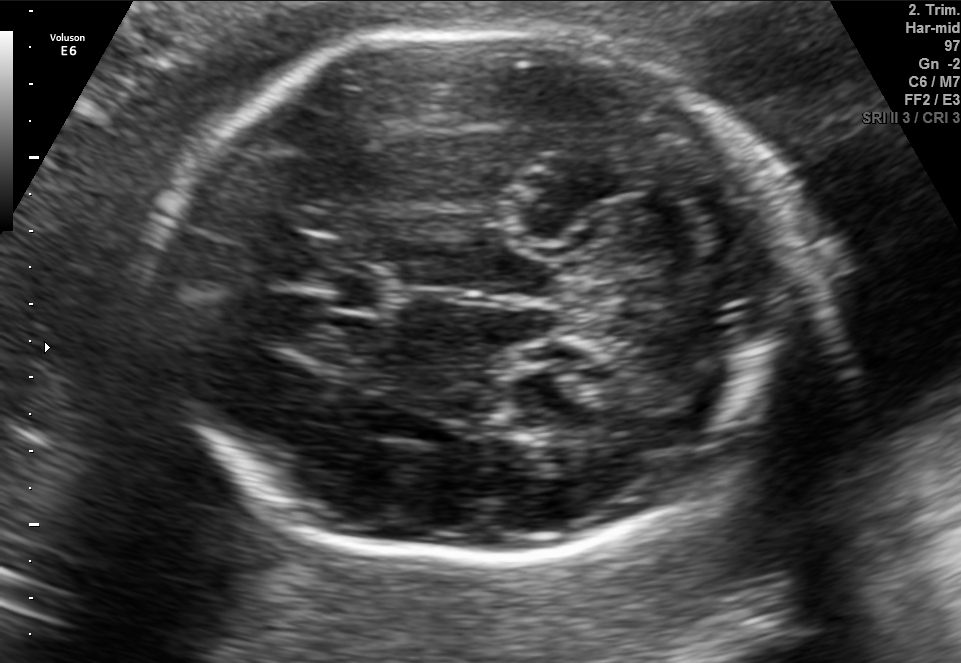
Fetal brain, trans-cerebellum plane. Locate the fetal head and, if visible, the cavum septum pellucidum (CSP) and lateral ventricle (LV). Give bounding boxes as [x1,y1,x2,y2].

Head: [163,33,784,564]
CSP: [324,268,400,318]